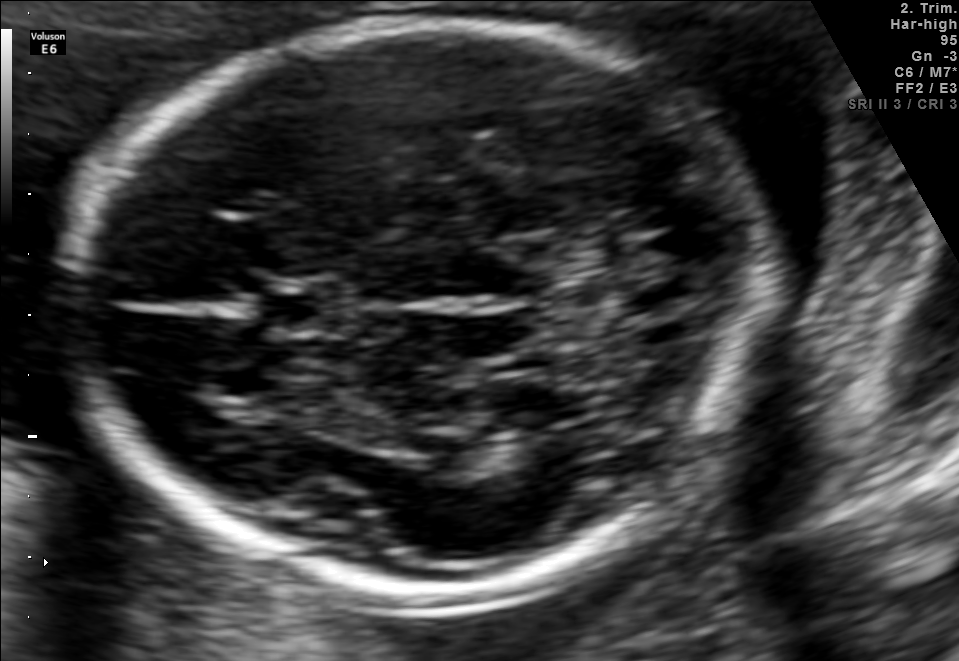
Fetal brain, trans-thalamic plane. Locate the fetal head and, if visible, the cavum septum pellucidum (CSP) and lateral ventricle (LV). Give bounding boxes as [x1,y1,x2,y2].

Head: [70,24,781,597]
CSP: [266,282,346,329]